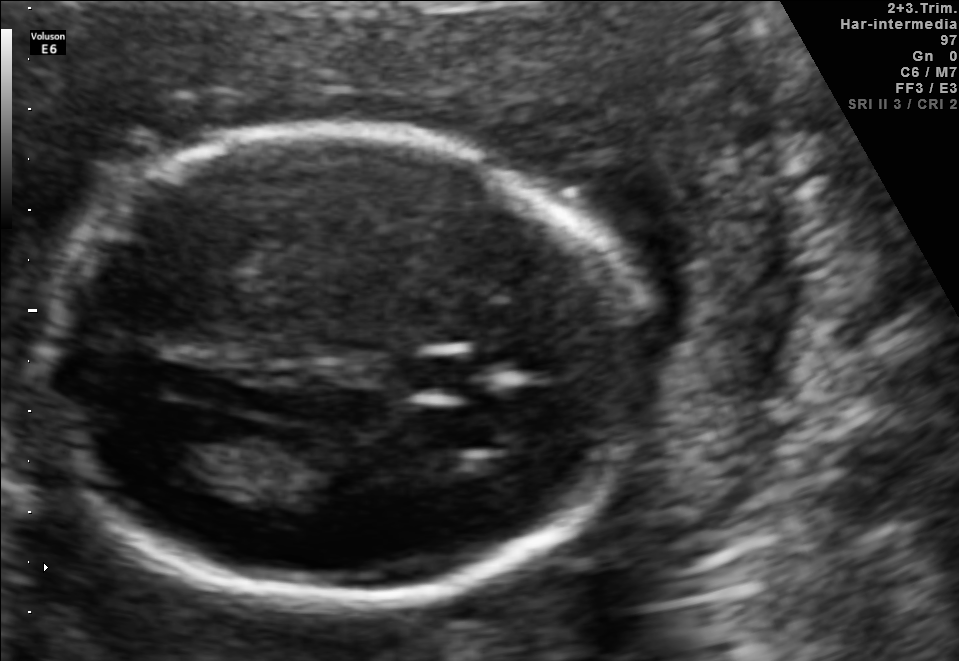
Fetal brain, trans-ventricular plane. Locate the fetal head and, if visible, the cavum septum pellucidum (CSP) and lateral ventricle (LV). Give bounding boxes as [x1,y1,x2,y2].

Head: [33,118,662,617]
CSP: [412,356,472,391]